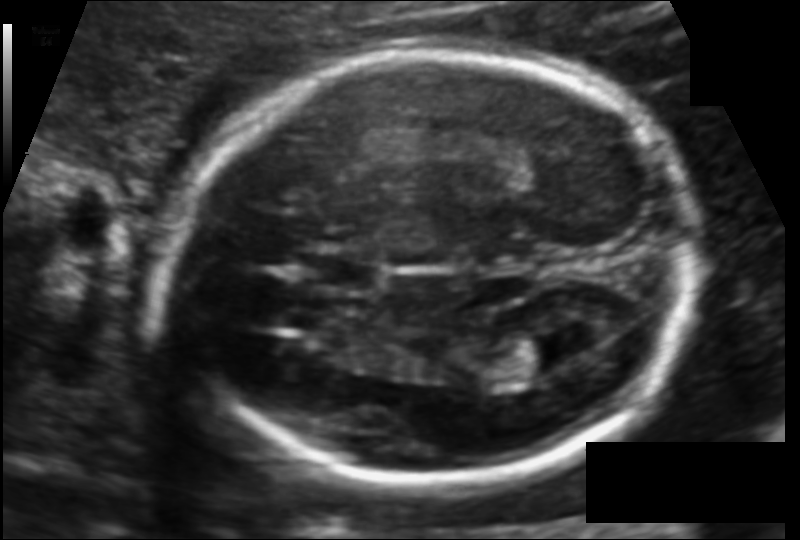
In this fetal head ultrasound, give the bounding box of the lateral ventricle. Image width: 90.0 mm.

[492,336,577,380]